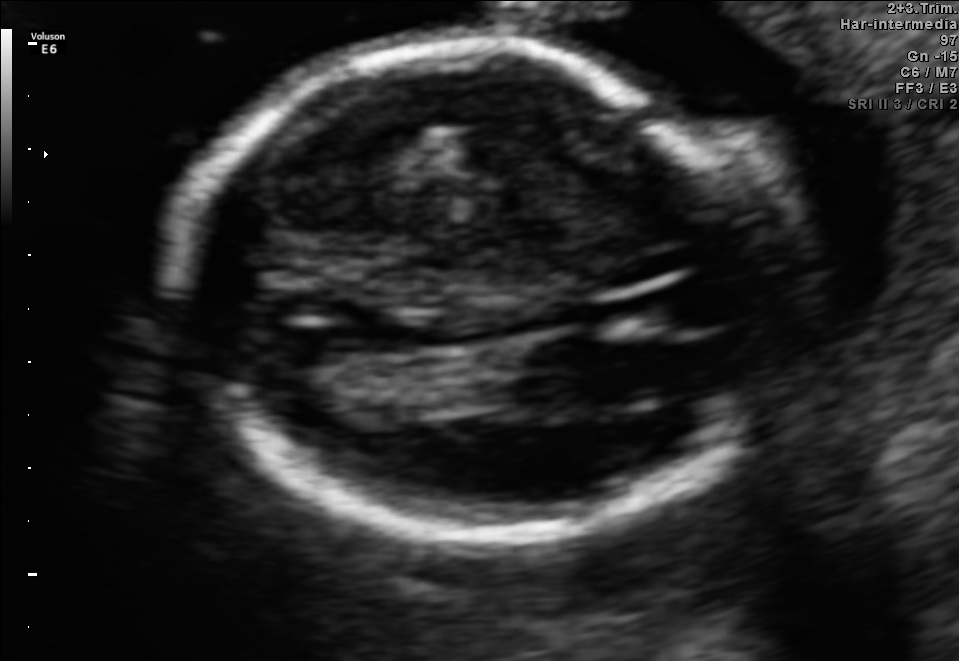
Fetal brain, trans-thalamic plane. Locate the fetal head and, if visible, the cavum septum pellucidum (CSP) and lateral ventricle (LV). Give bounding boxes as [x1,y1,x2,y2].

Head: [169,43,764,536]